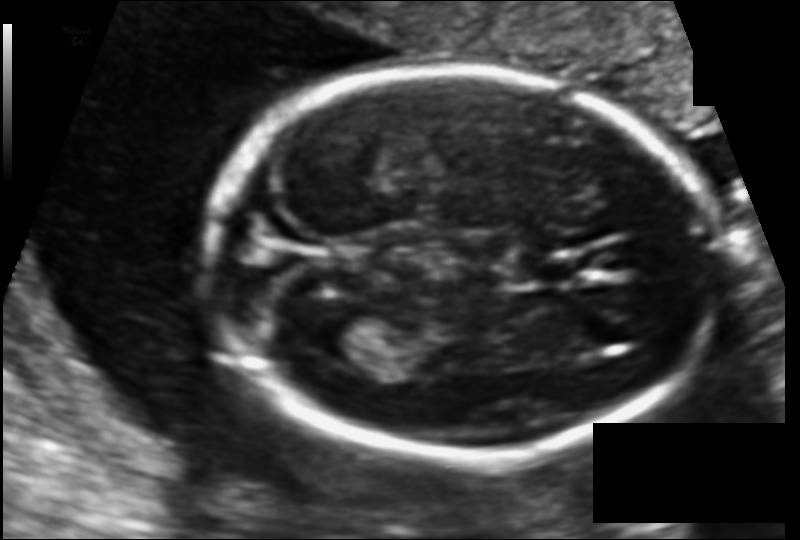
Fetal head ultrasound. Image width: 86.7 mm. Where is the lateral ventricle?

Lateral ventricle bounding box: [300,297,382,367]